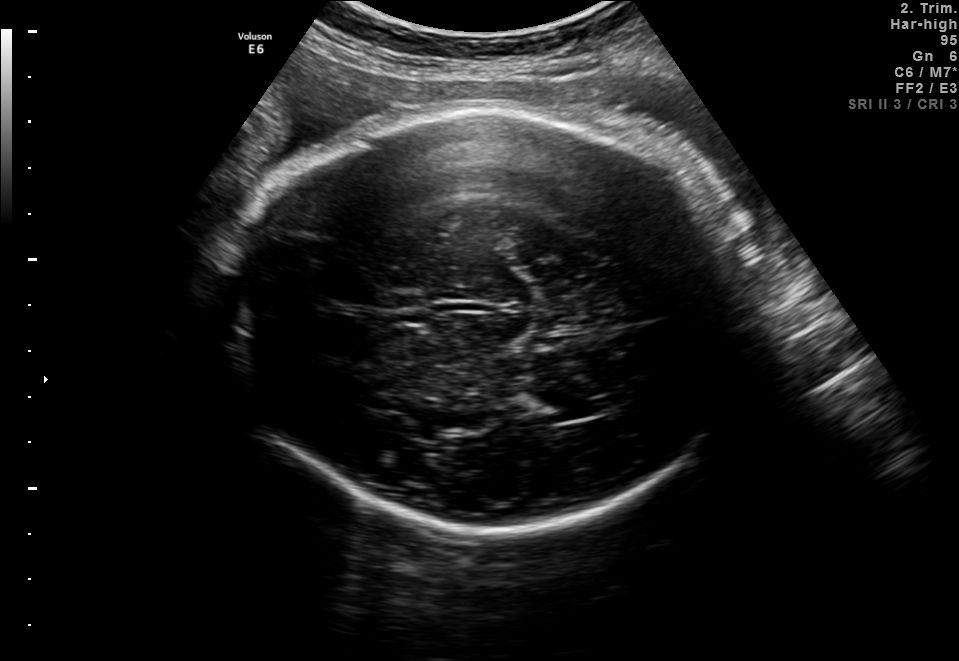
Fetal brain, trans-thalamic plane. Where is the fetal head?

Head bounding box: [232,106,751,527]